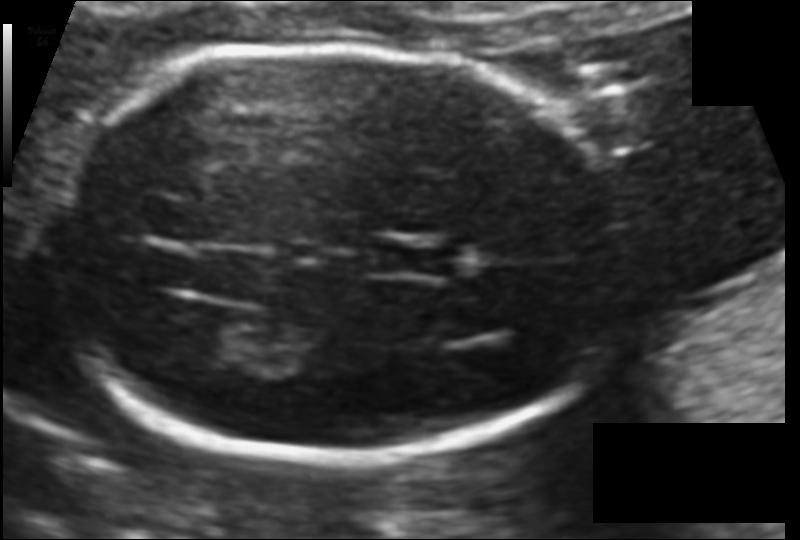
What is the fetal head circumference? Image width is 78.8 mm.

160.4 mm